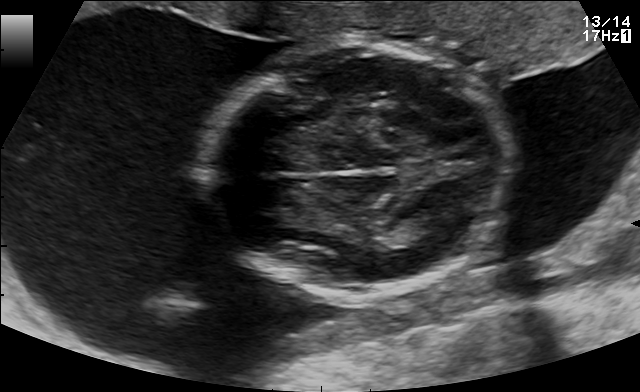
Fetal brain, trans-thalamic plane. Where is the lateral ventricle?

Lateral ventricle bounding box: [395,202,453,245]